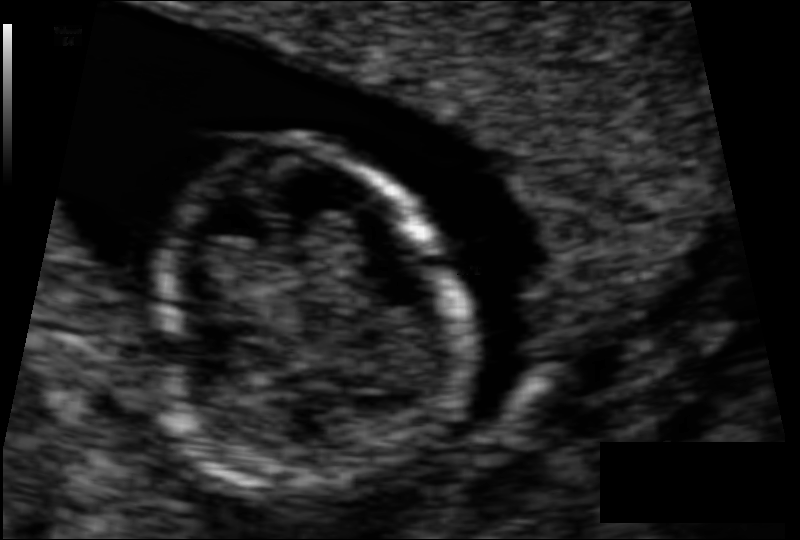
In this fetal head ultrasound, give the bounding box of the fetal head. Image width: 49.5 mm.

[147,138,458,485]